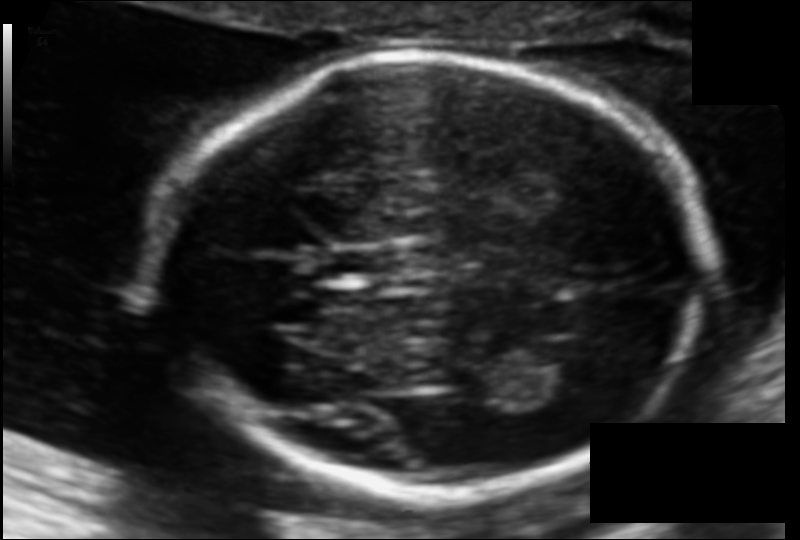
Estimate the fetal head circumference from this 2D ultrasound. Image width: 86.8 mm.

Head circumference: 174.8 mm.